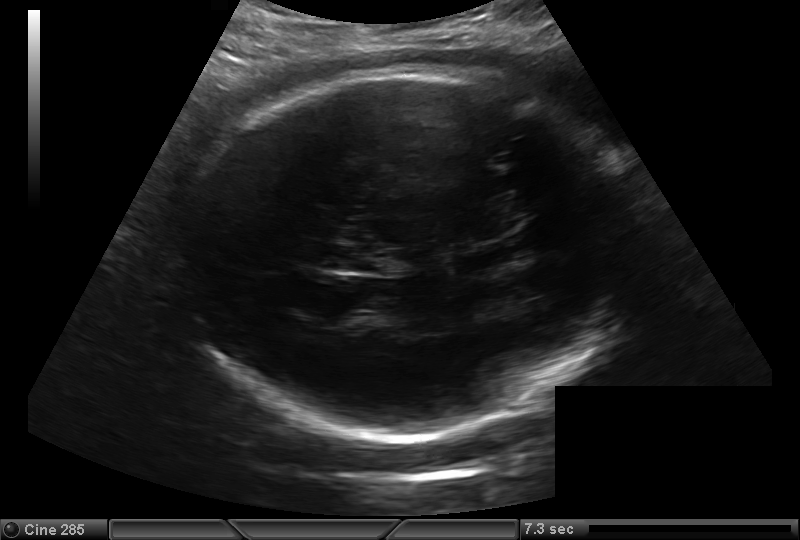
Fetal head ultrasound. Image width: 173.2 mm. Give [x1,y1,x2,y2] bounding boxes for each visible structure among: fetal head, CSP, LV.

Head: [189,66,631,441]